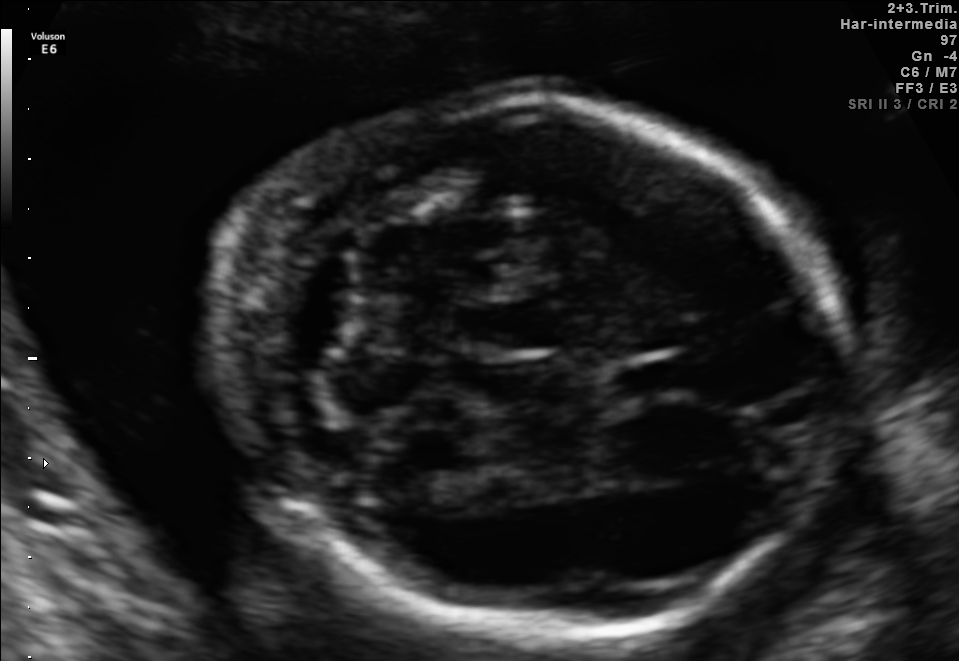
Fetal brain, trans-cerebellum plane. Locate the fetal head and, if visible, the cavum septum pellucidum (CSP) and lateral ventricle (LV). Give bounding boxes as [x1,y1,x2,y2].

Head: [216,94,833,645]
CSP: [608,348,696,410]